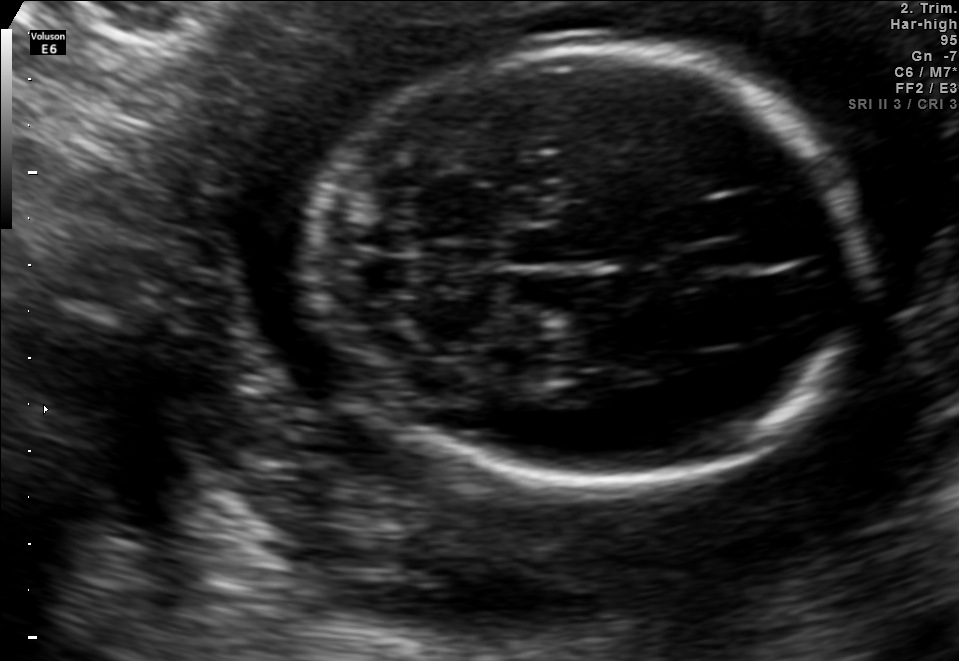
Which standard ultrasound plane is shown: fetal abdomen, fetal brain, fetal femur, fetal thorax, maternal cervix, or other? If it's fetal brain and one of the three standard brain planes (trans-thalamic, trans-cerebellum, trans-ventricular), name which.

Fetal brain (trans-cerebellum plane)